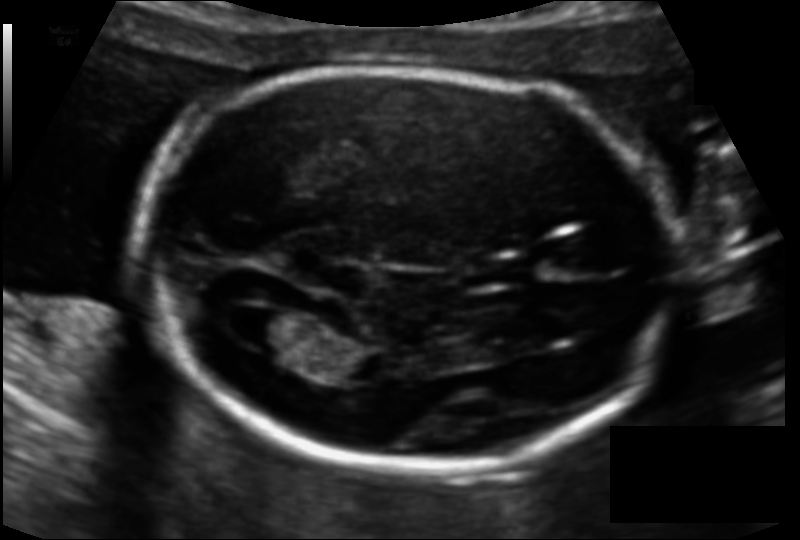
Fetal head ultrasound. Image width: 89.1 mm. Where is the lateral ventricle?

Lateral ventricle bounding box: [222,297,297,355]